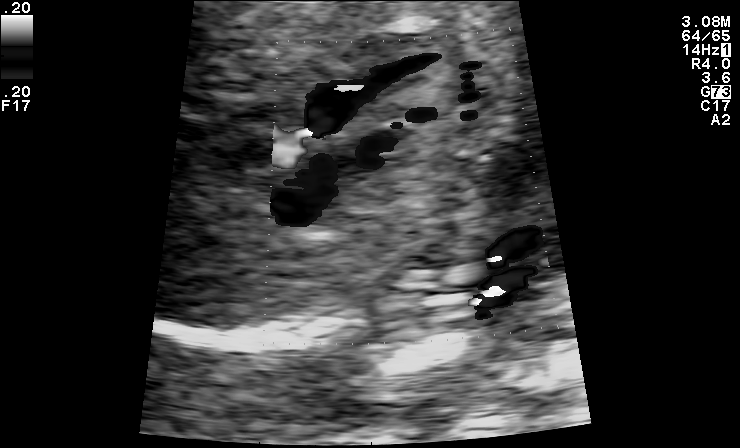
Identify the standard plane in this ultrasound image: fetal abdomen, fetal brain, fetal femur, fetal thorax, maternal cervix, or other. If it's fetal brain and one of the three standard brain planes (trans-thalamic, trans-cerebellum, trans-ventricular), name which.

Other